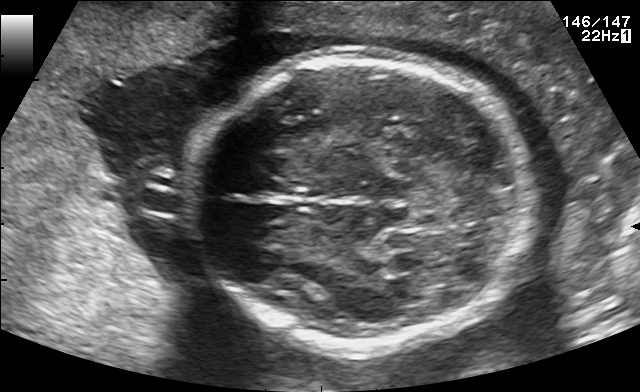
Fetal brain, trans-thalamic plane. Locate the fetal head and, if visible, the cavum septum pellucidum (CSP) and lateral ventricle (LV). Give bounding boxes as [x1,y1,x2,y2].

Head: [184,59,533,348]